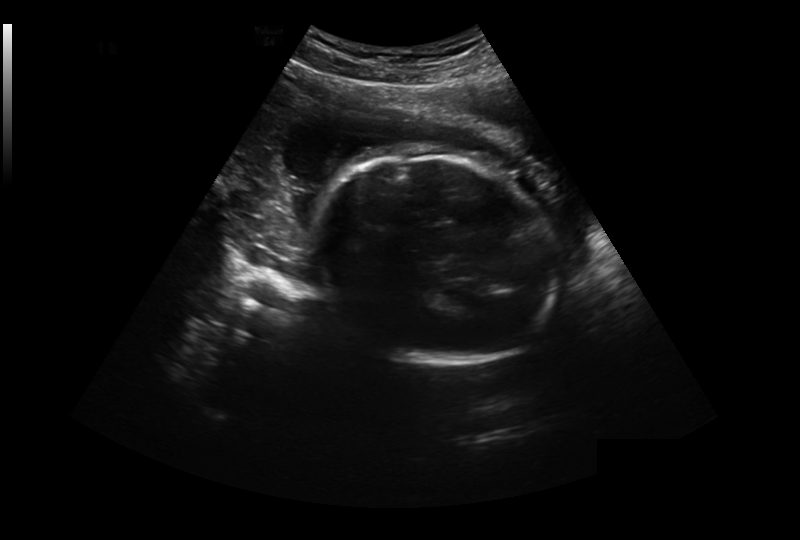
Fetal head ultrasound. Image width: 261.2 mm. Locate the fetal head.

Head: [306,155,559,364]